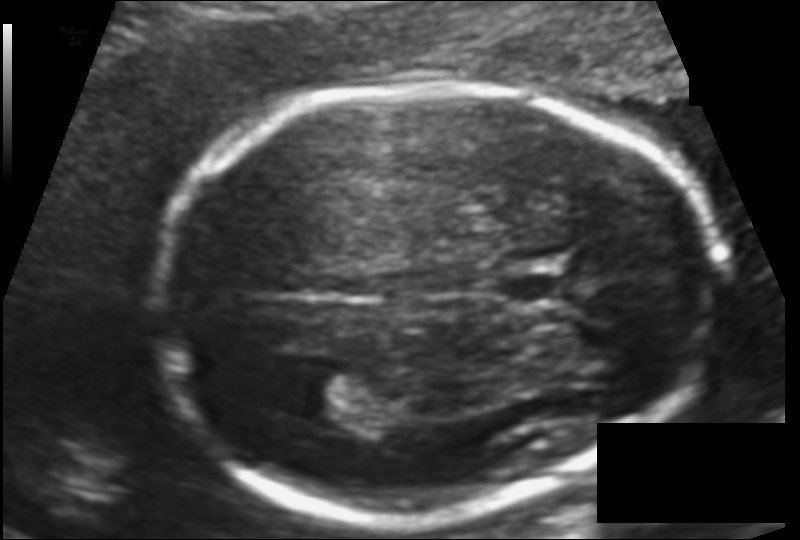
Fetal head ultrasound. Image width: 87.8 mm. Locate the fetal head.

Head: [152,84,717,521]